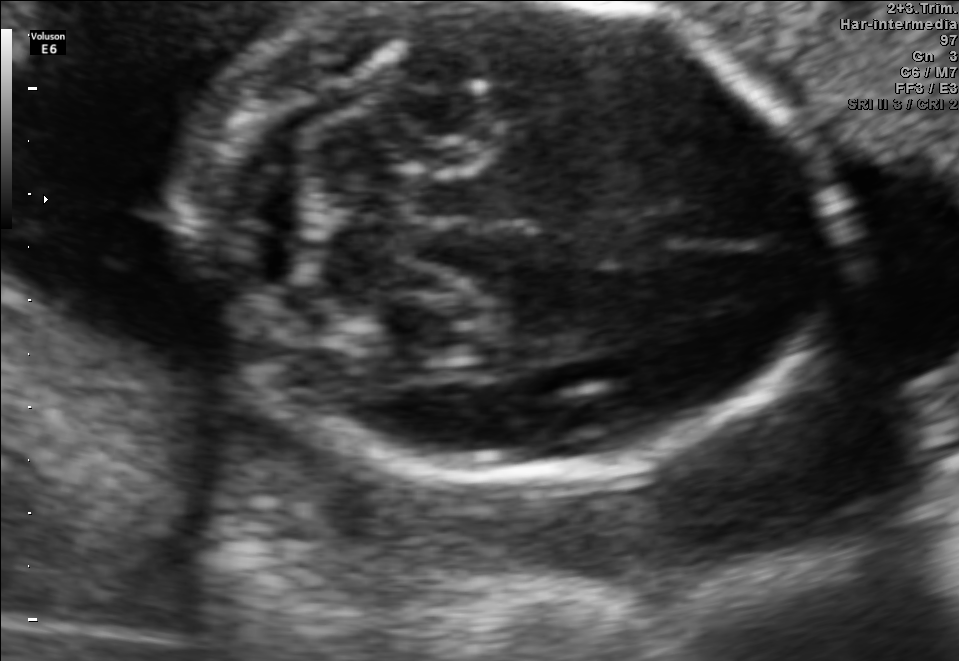
Fetal brain, trans-cerebellum plane. Locate the fetal head and, if visible, the cavum septum pellucidum (CSP) and lateral ventricle (LV). Give bounding boxes as [x1,y1,x2,y2].

Head: [174,4,841,469]